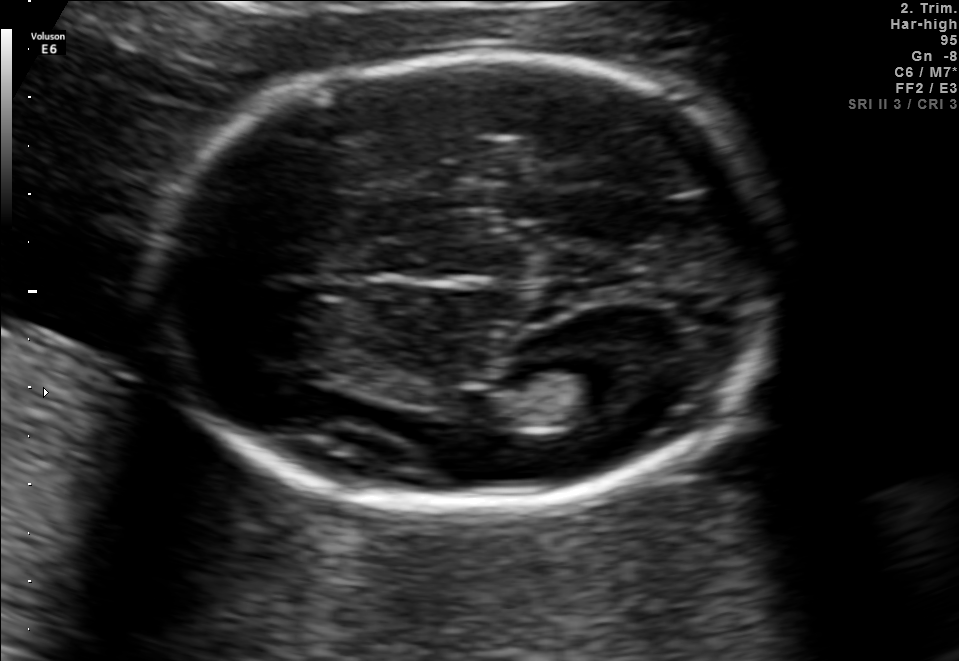
Fetal brain, trans-thalamic plane. Give [x1,y1,x2,y2] bounding boxes for each visible structure among: fetal head, CSP, LV.

Head: [144,54,773,511]
Lateral ventricle: [526,341,659,431]